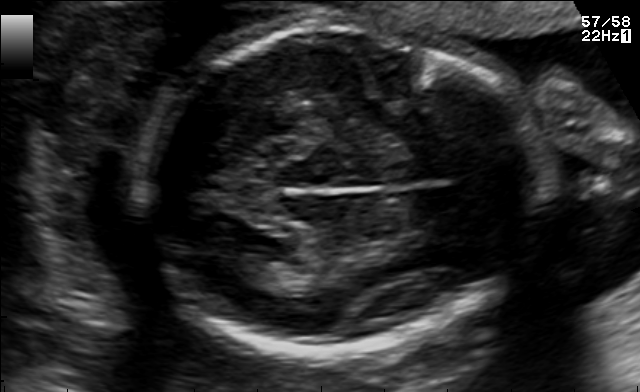
This is a 2D ultrasound frame. Does it show fetal abdomen, fetal brain, fetal femur, fetal thorax, maternal cervix, or other? If it's fetal brain and one of the three standard brain planes (trans-thalamic, trans-cerebellum, trans-ventricular), name which.

Fetal brain (trans-thalamic plane)